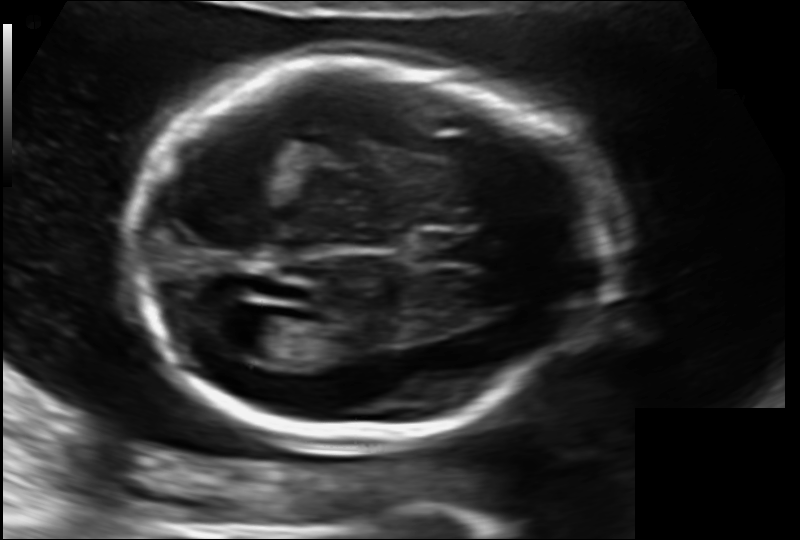
Estimate the fetal head circumference from this 2D ultrasound. Image width: 103.9 mm.

Head circumference: 180.3 mm.